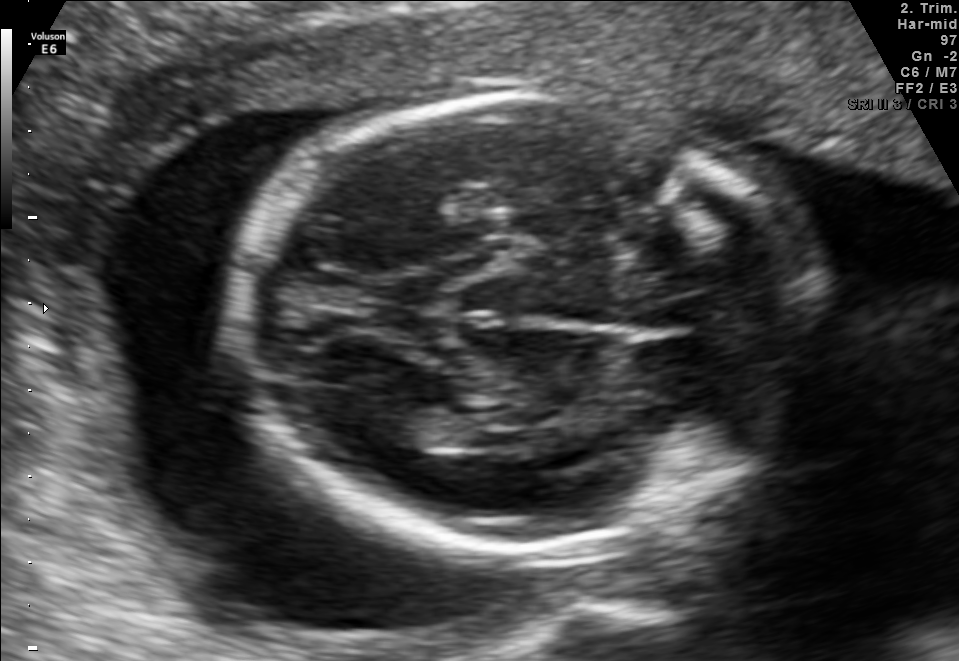
Fetal brain, trans-thalamic plane. Where is the lateral ventricle?

Lateral ventricle bounding box: [358,392,457,453]